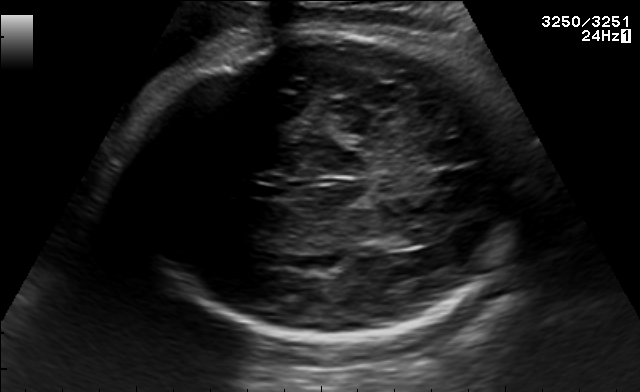
Fetal brain, trans-thalamic plane. Where is the fetal head?

Head bounding box: [124,33,517,339]